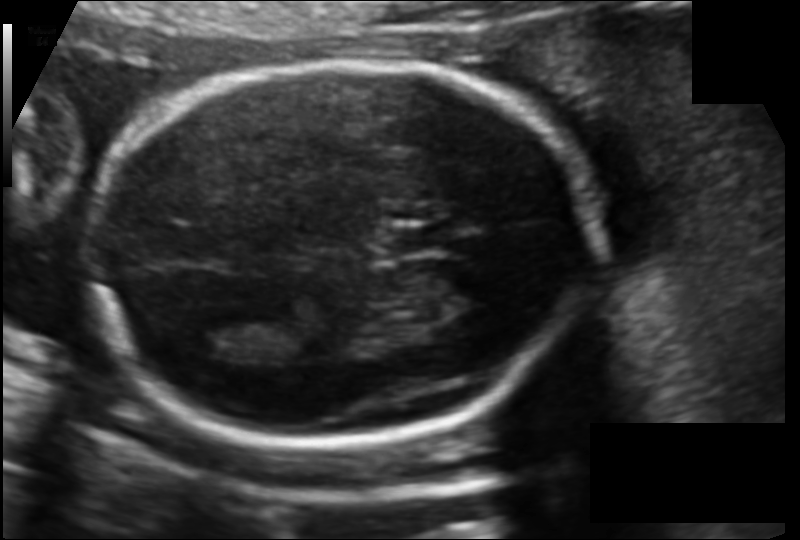
From this fetal ultrasound, estimate the head circumference (image width 96.2 mm).

Head circumference: 174.1 mm.